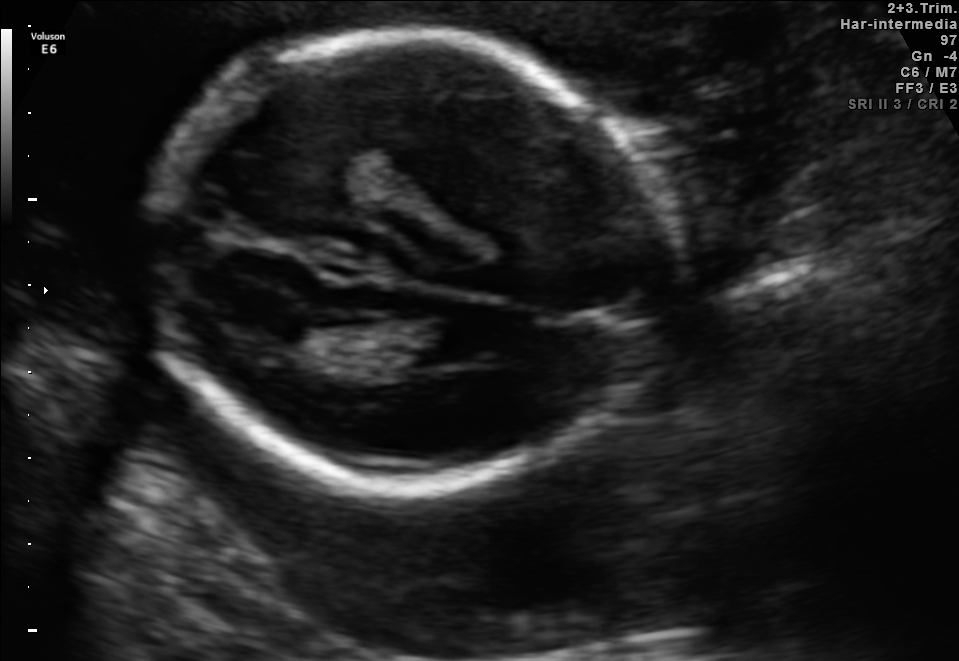
This is a 2D ultrasound frame. Does it show fetal abdomen, fetal brain, fetal femur, fetal thorax, maternal cervix, or other? If it's fetal brain and one of the three standard brain planes (trans-thalamic, trans-cerebellum, trans-ventricular), name which.

Fetal brain (trans-ventricular plane)